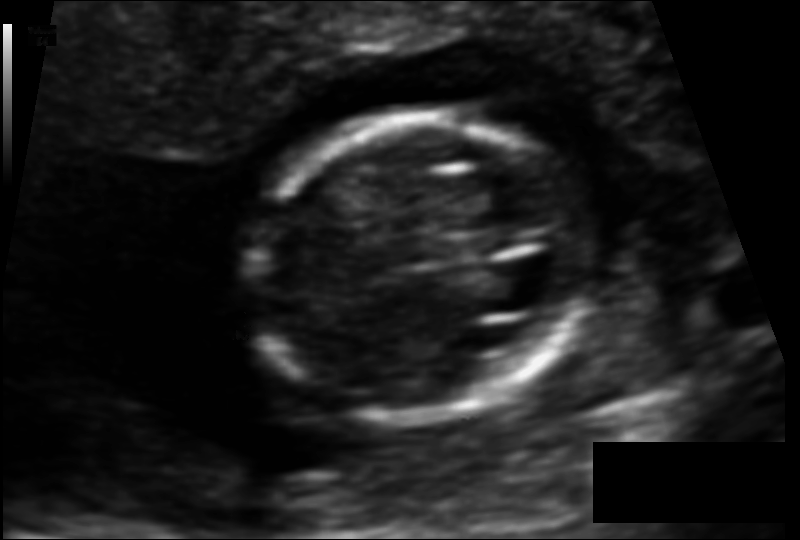
Estimate the fetal head circumference from this 2D ultrasound. Image width: 73.5 mm.

Head circumference: 95.6 mm.